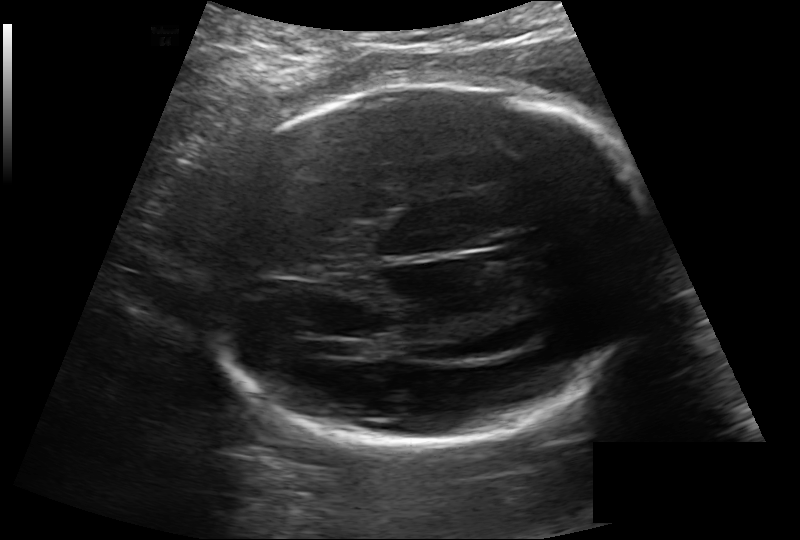
What is the fetal head circumference? Image width is 151.0 mm.

247.1 mm